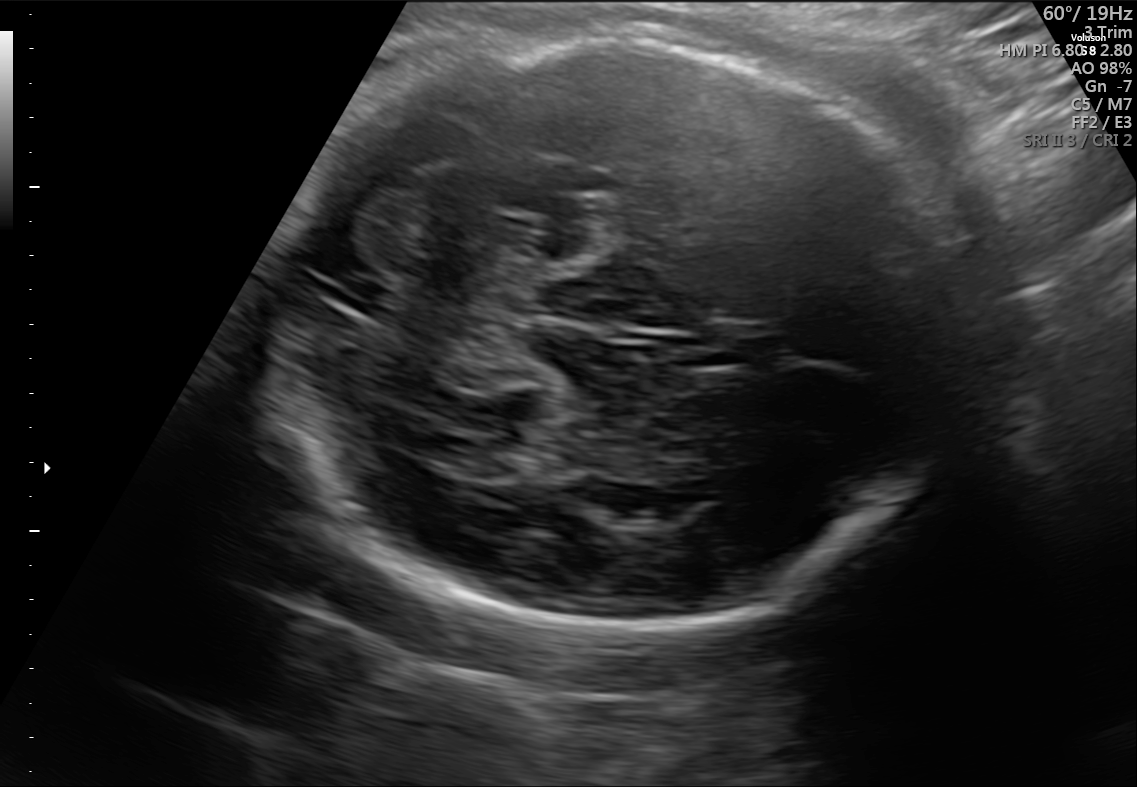
In this fetal brain, trans-cerebellum plane, give the bounding box of the fetal head.

[274,36,960,627]